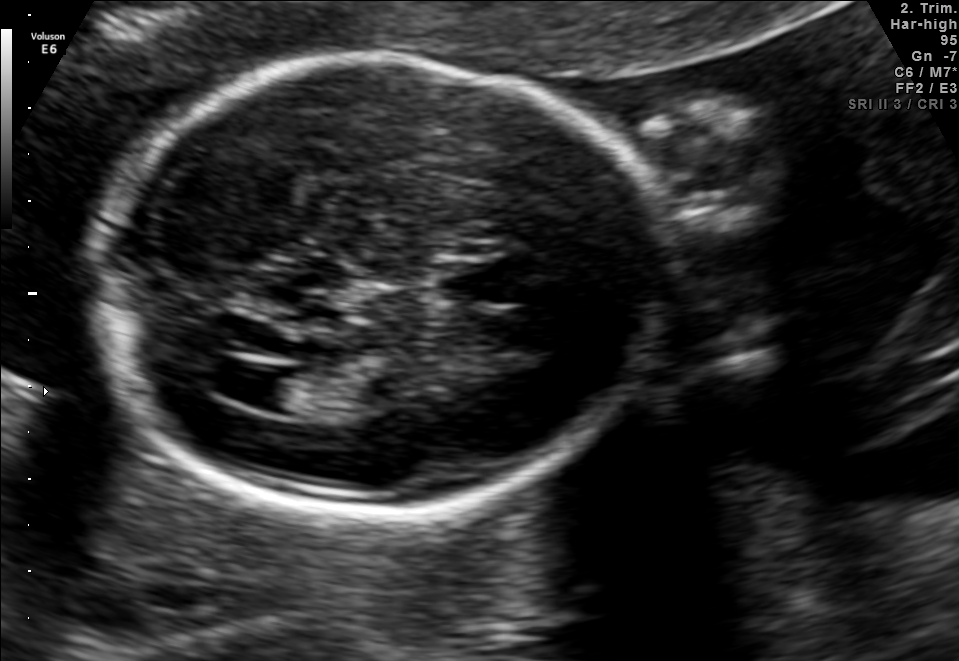
Fetal brain, trans-ventricular plane. Where is the lateral ventricle?

Lateral ventricle bounding box: [210,356,303,417]